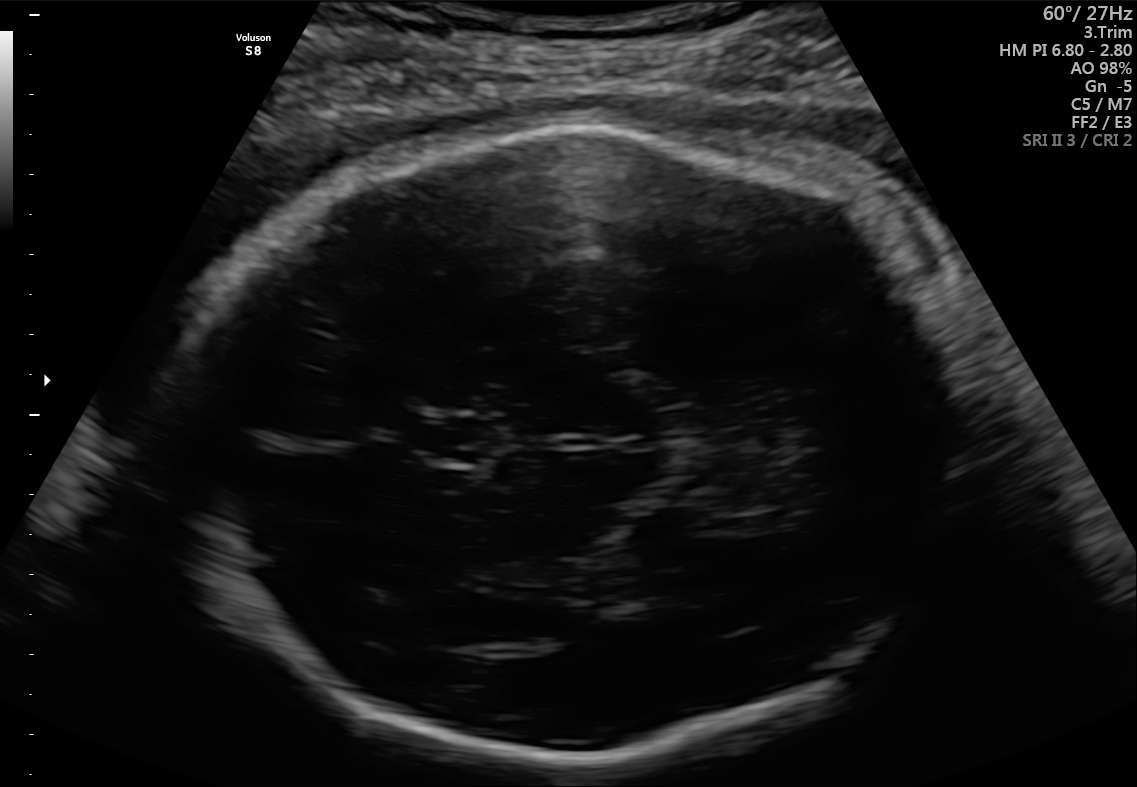
Fetal brain, trans-thalamic plane. Where is the fetal head?

Head bounding box: [166,130,992,764]